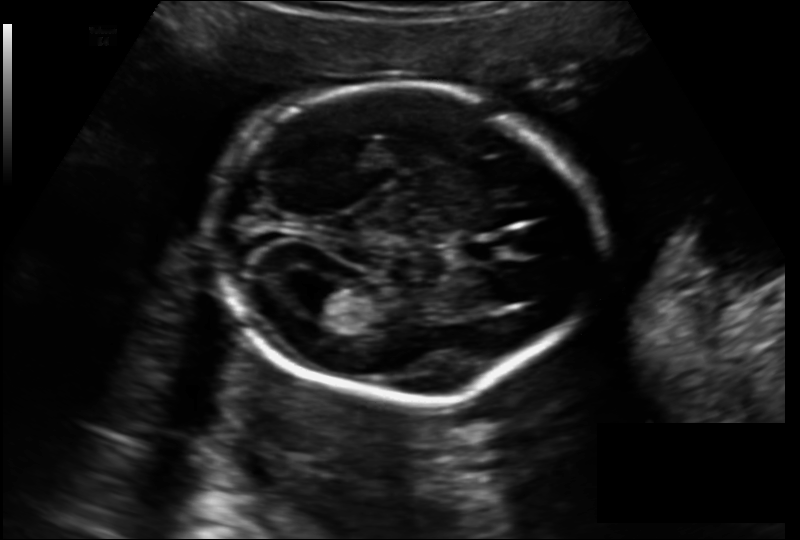
Fetal head ultrasound. Image width: 125.9 mm. Locate the lateral ventricle.

Lateral ventricle: [280,264,355,329]